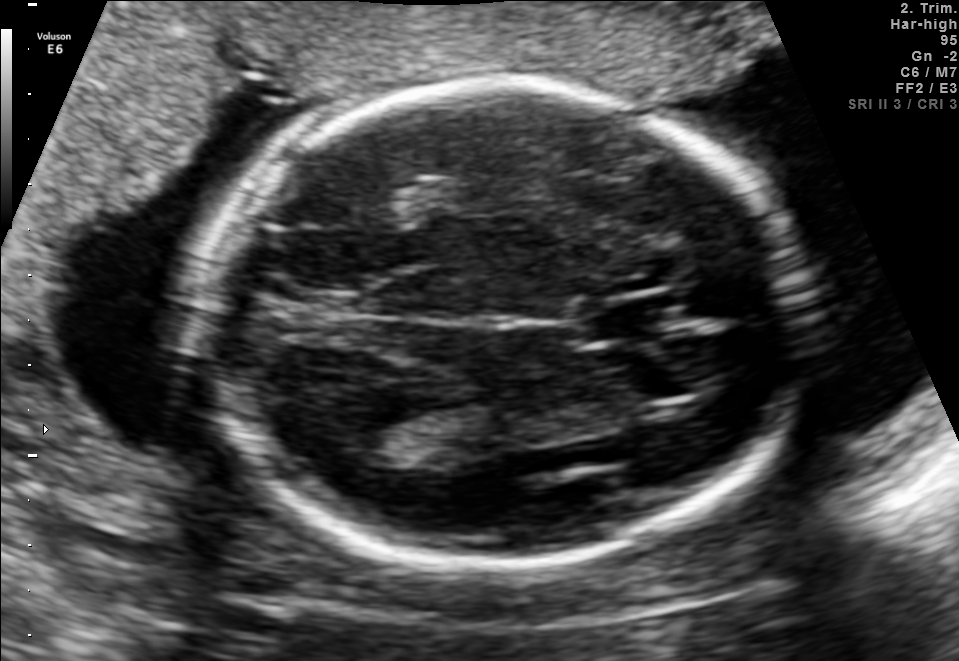
Fetal brain, trans-thalamic plane. Where is the cavum septum pellucidum?

CSP bounding box: [583,291,675,344]